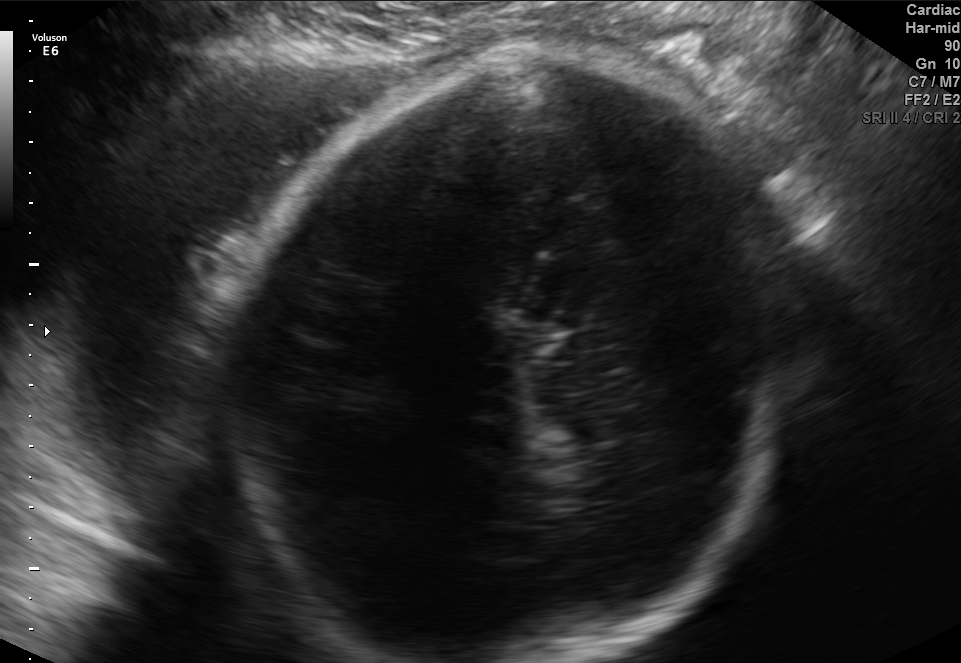
Fetal brain, trans-thalamic plane. Locate the fetal head and, if visible, the cavum septum pellucidum (CSP) and lateral ventricle (LV). Give bounding boxes as [x1,y1,x2,y2].

Head: [228,57,799,662]